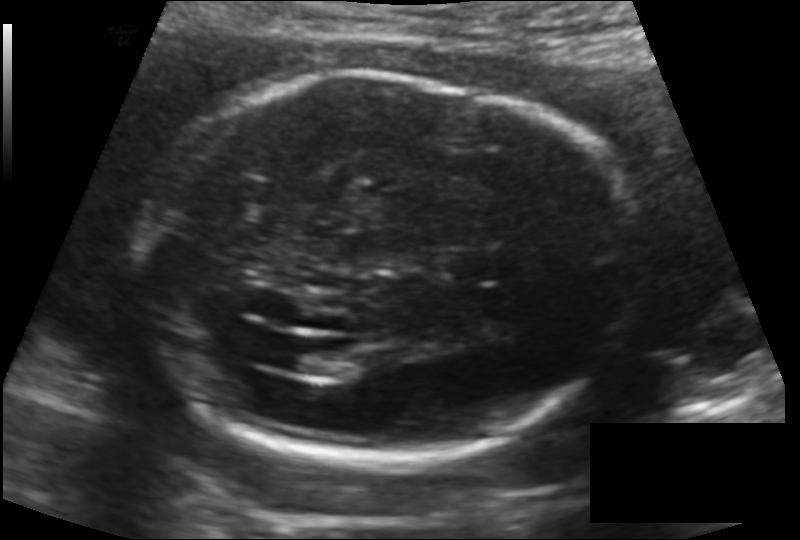
Fetal head ultrasound. Image width: 117.5 mm. Locate the cavum septum pellucidum.

CSP: [441,248,503,282]